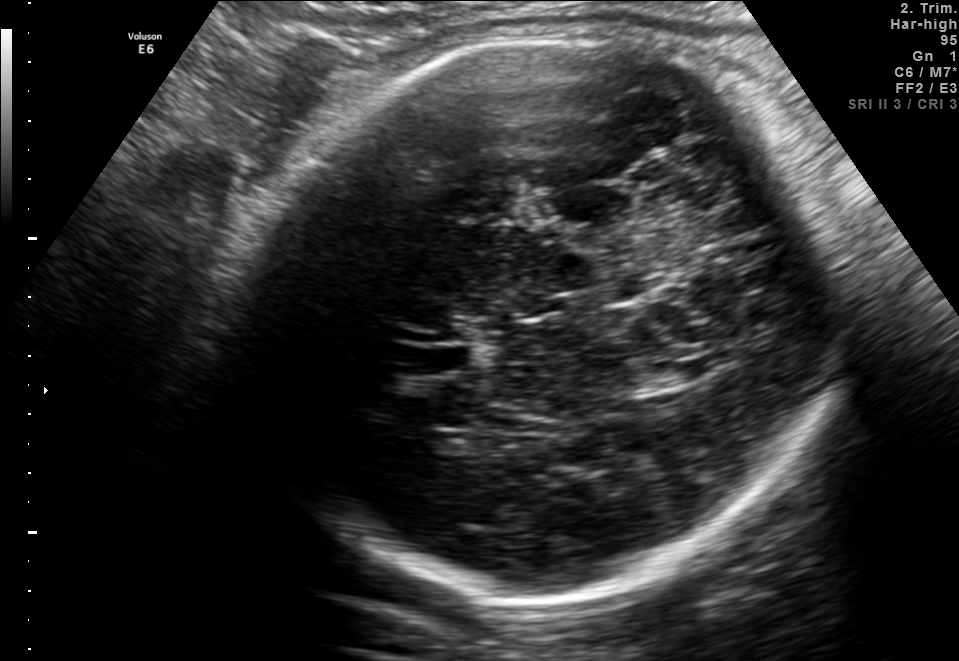
Fetal brain, trans-thalamic plane. Where is the fetal head?

Head bounding box: [231,37,842,602]